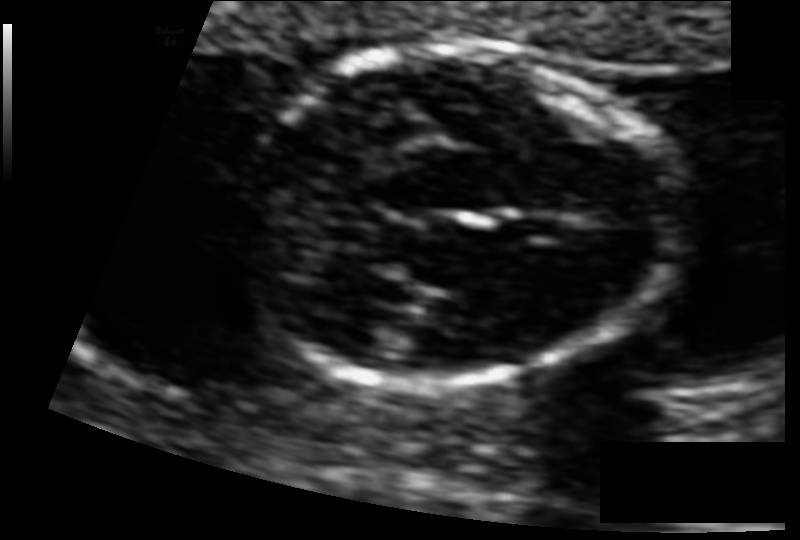
In this fetal head ultrasound, give the bounding box of the cavum septum pellucidum. Image width: 58.4 mm.

[503,212,559,242]